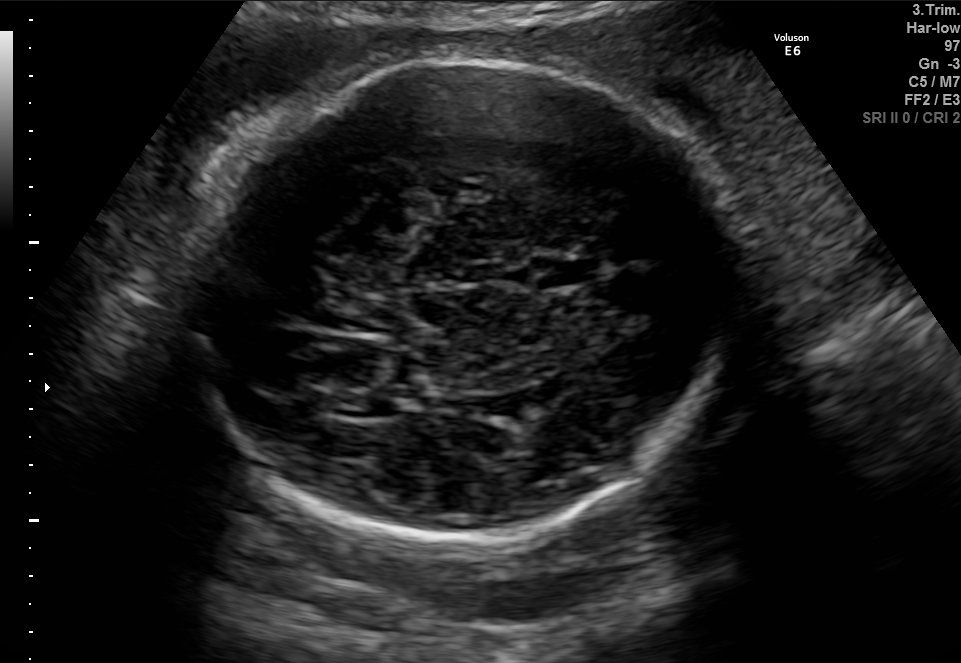
In this fetal brain, trans-thalamic plane, give the bounding box of the lateral ventricle.

[334,396,393,419]